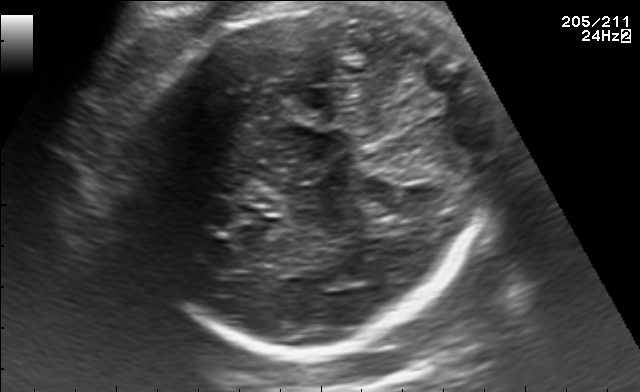
Fetal brain, trans-thalamic plane. Give [x1,y1,x2,y2] bounding boxes for each visible structure among: fetal head, CSP, LV.

Head: [126,7,491,351]